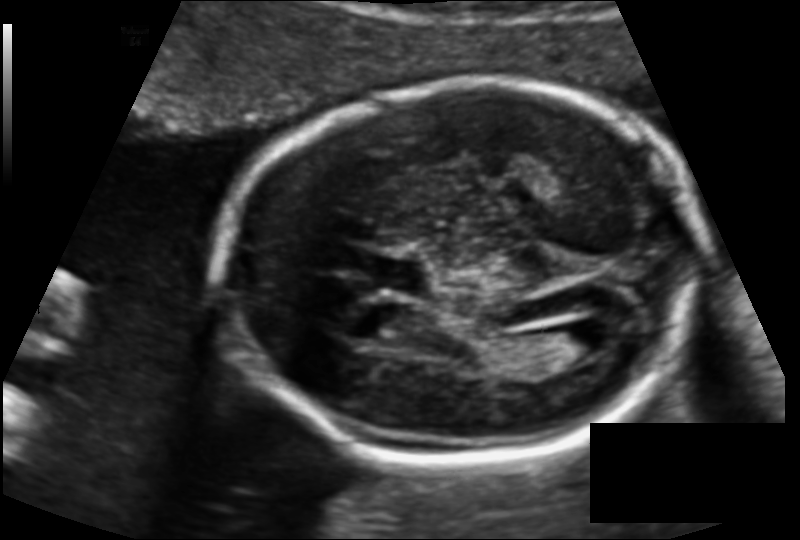
Estimate the fetal head circumference from this 2D ultrasound.

Head circumference: 173.9 mm (image width 99.5 mm).